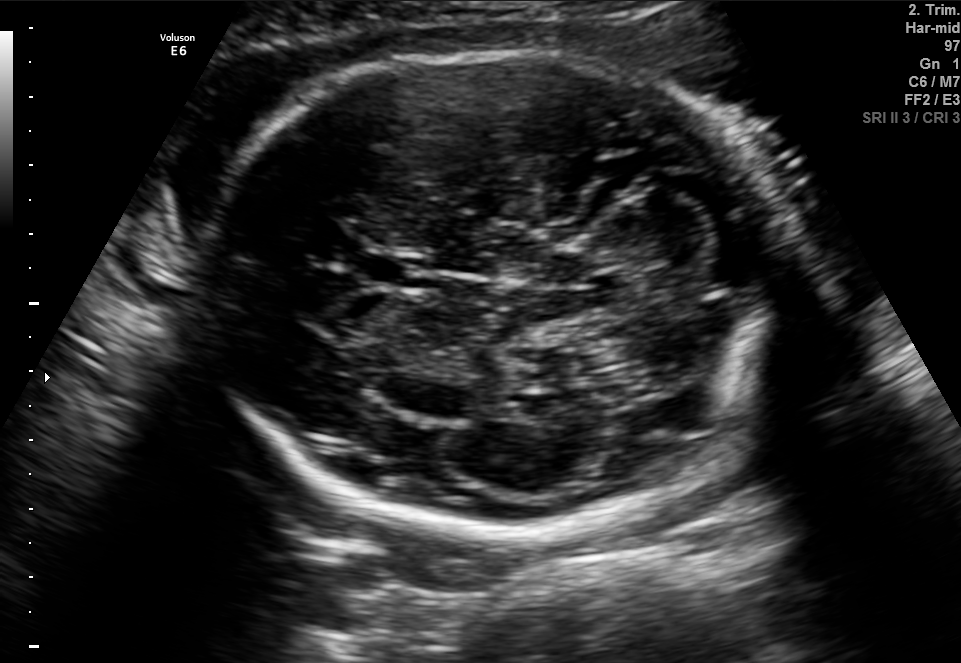
Fetal brain, trans-cerebellum plane. Locate the fetal head and, if visible, the cavum septum pellucidum (CSP) and lateral ventricle (LV). Give bounding boxes as [x1,y1,x2,y2].

Head: [205,52,784,533]
CSP: [359,248,430,293]